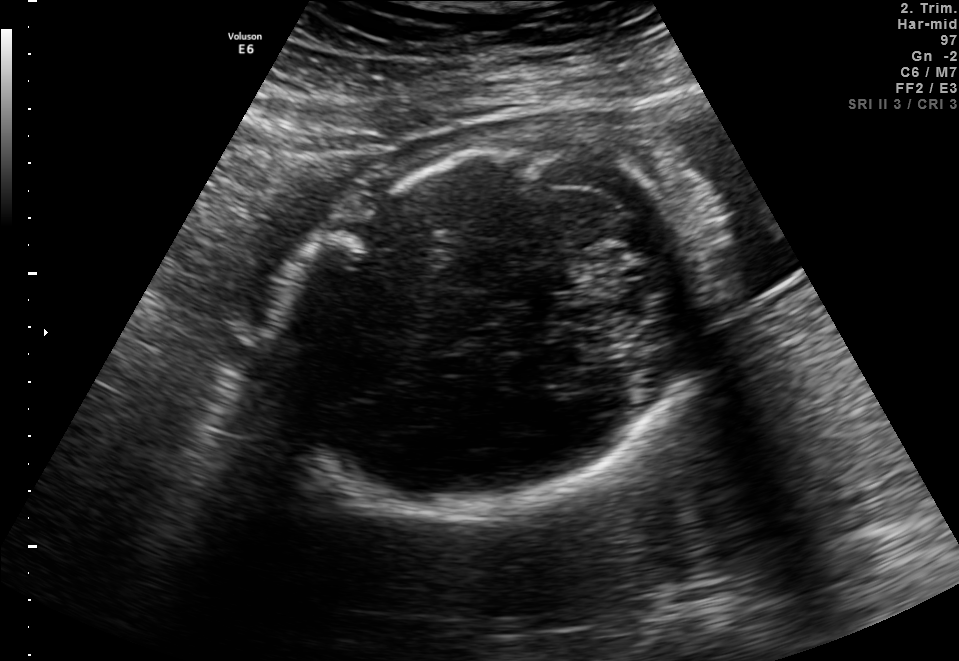
This is a 2D ultrasound frame. Does it show fetal abdomen, fetal brain, fetal femur, fetal thorax, maternal cervix, or other? If it's fetal brain and one of the three standard brain planes (trans-thalamic, trans-cerebellum, trans-ventricular), name which.

Fetal brain (trans-cerebellum plane)